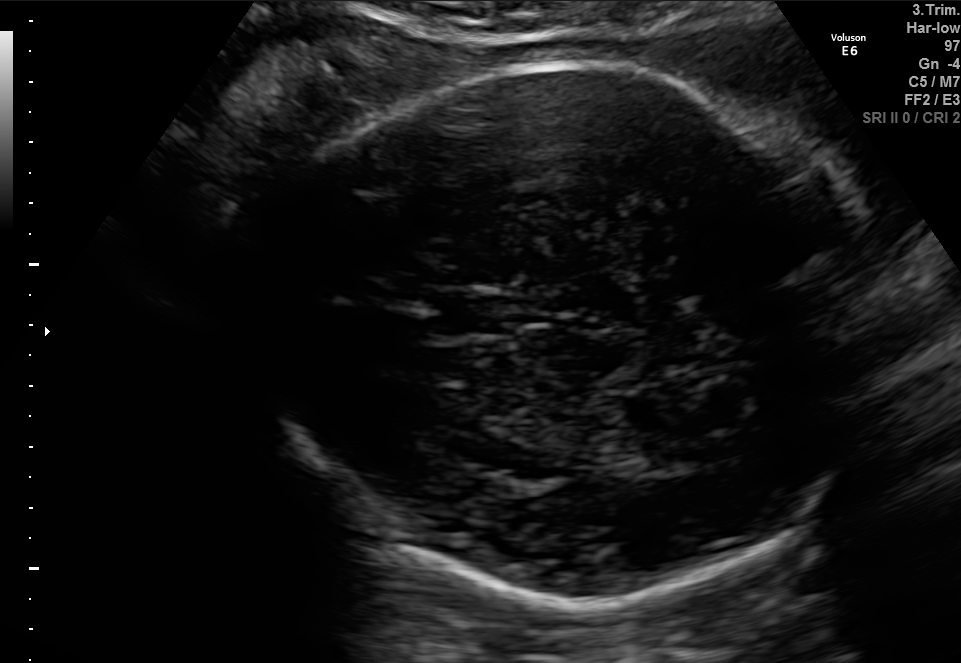
Fetal brain, trans-thalamic plane. Where is the fetal head?

Head bounding box: [244,60,882,605]